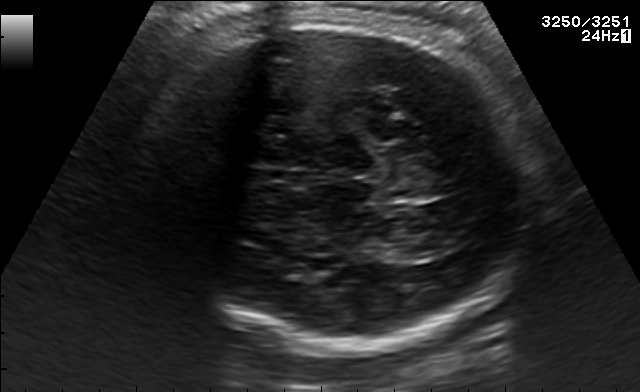
Fetal brain, trans-thalamic plane. Locate the fetal head.

Head: [143,20,533,349]